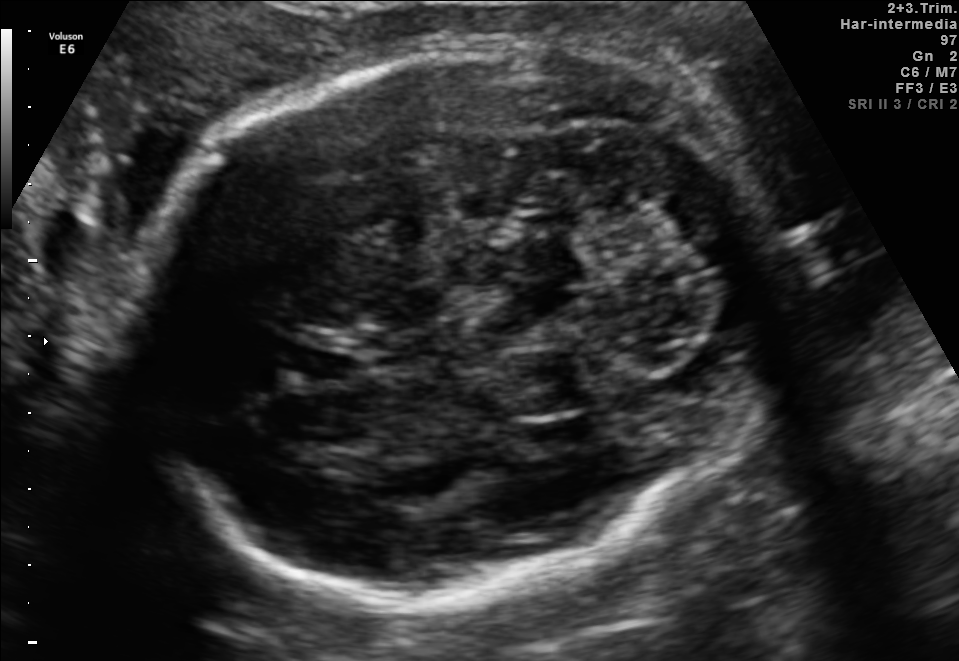
Fetal brain, trans-cerebellum plane. Where is the fetal head?

Head bounding box: [131,42,780,585]